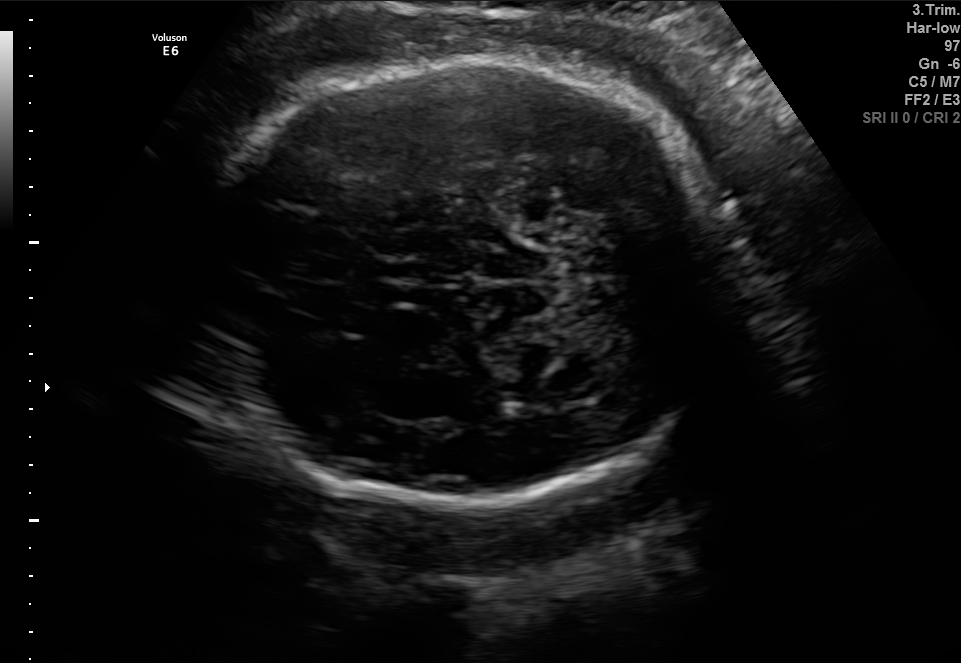
Identify the standard plane in this ultrasound image: fetal abdomen, fetal brain, fetal femur, fetal thorax, maternal cervix, or other. If it's fetal brain and one of the three standard brain planes (trans-thalamic, trans-cerebellum, trans-ventricular), name which.

Fetal brain (trans-cerebellum plane)